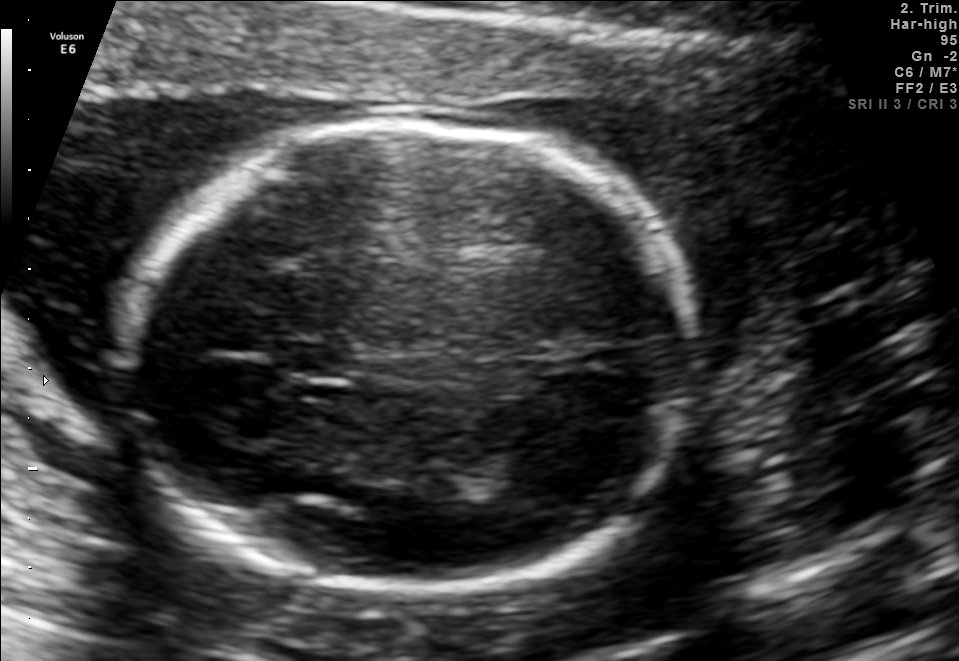
In this fetal brain, trans-thalamic plane, give the bounding box of the cavum septum pellucidum.

[274,340,346,377]